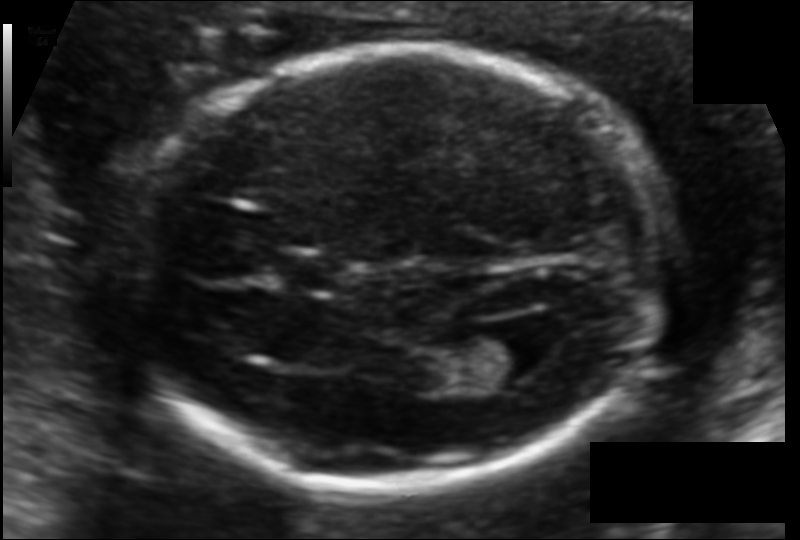
What is the fetal head circumference? Image width is 86.5 mm.

168.9 mm